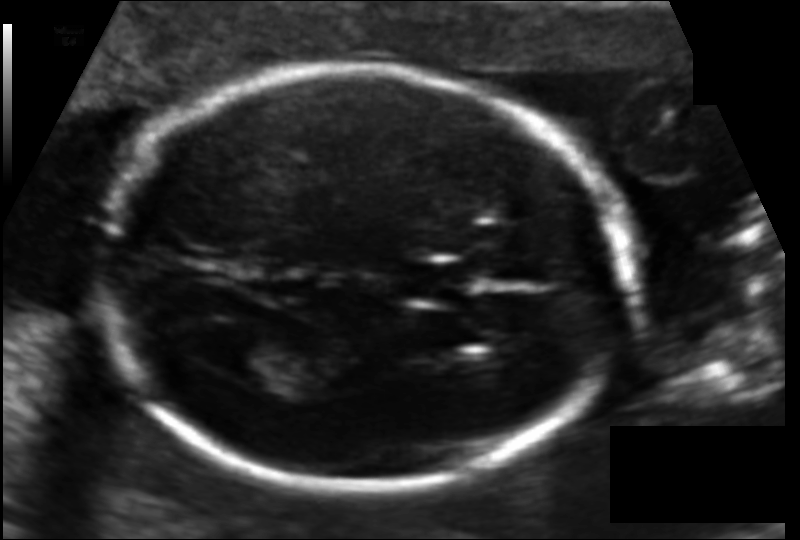
Measure the fetal head circumference shown in this ultrasound image. Image width: 91.0 mm.

Head circumference: 175.0 mm.